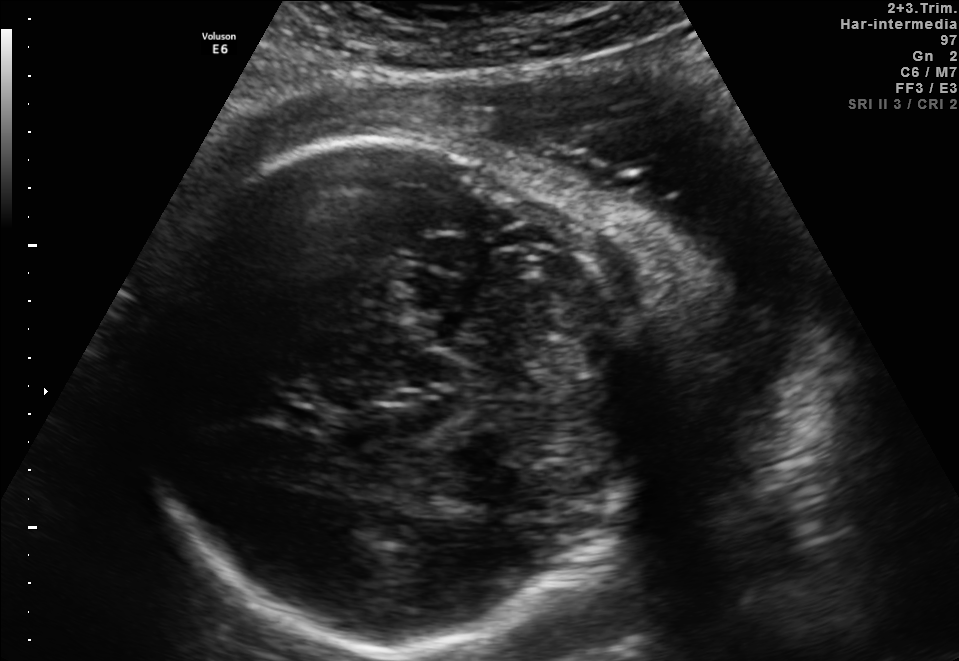
In this fetal brain, trans-thalamic plane, give bounding boxes for the head outline, cavum septum pellucidum (CSP), and lateral ventricle (LV), where visible.

Head: [130,134,645,651]
CSP: [262,395,326,438]